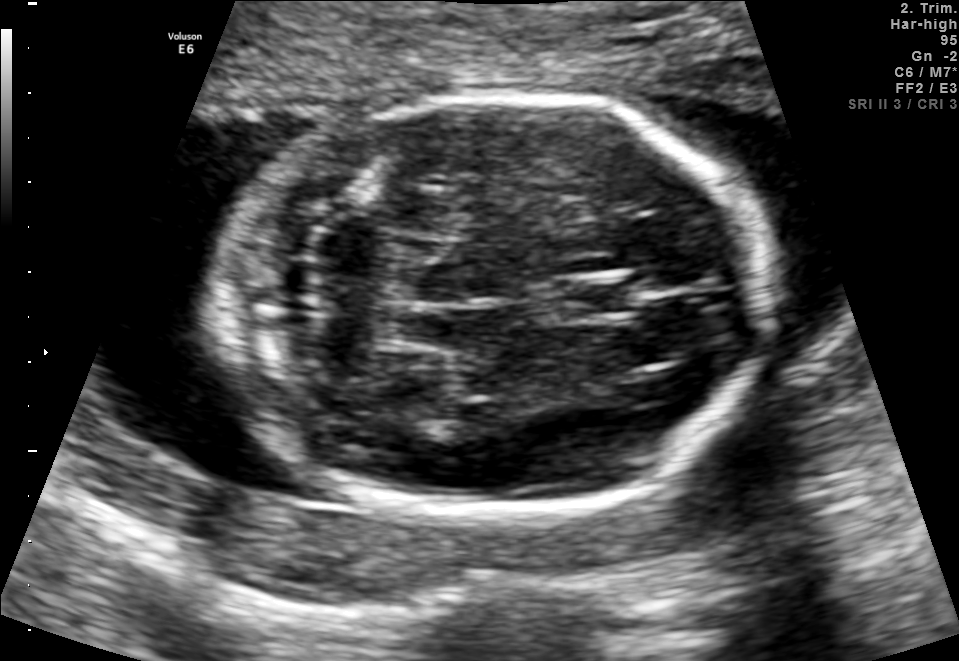
Fetal brain, trans-cerebellum plane. Locate the fetal head and, if visible, the cavum septum pellucidum (CSP) and lateral ventricle (LV). Give bounding boxes as [x1,y1,x2,y2].

Head: [210,95,773,518]
CSP: [547,277,634,322]